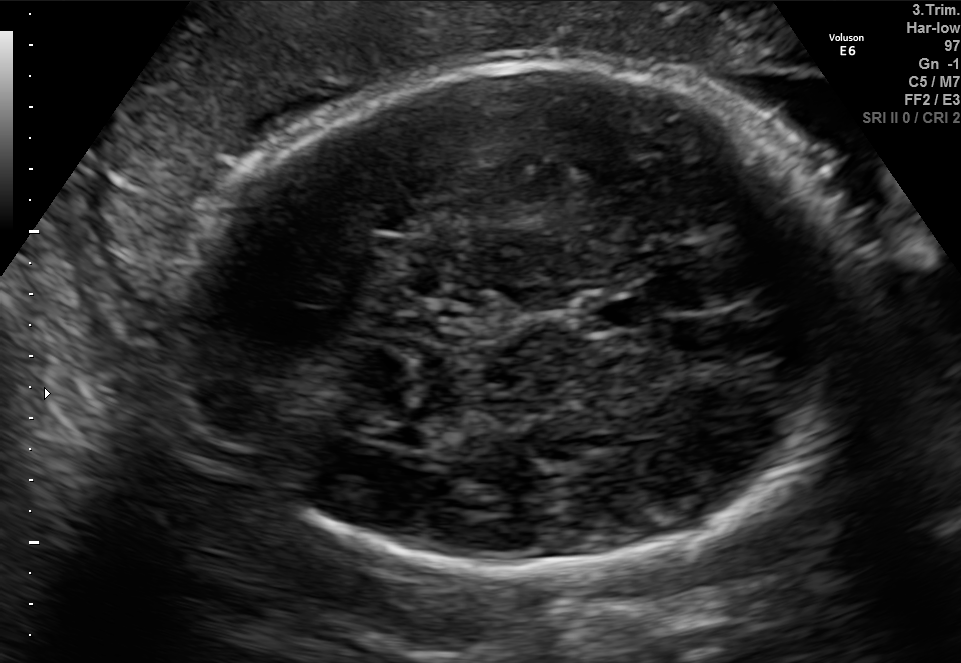
In this fetal brain, trans-thalamic plane, give bounding boxes for the head outline, cavum septum pellucidum (CSP), and lateral ventricle (LV), where visible.

Head: [191,57,862,574]
CSP: [580,291,645,331]
Lateral ventricle: [344,407,432,450]